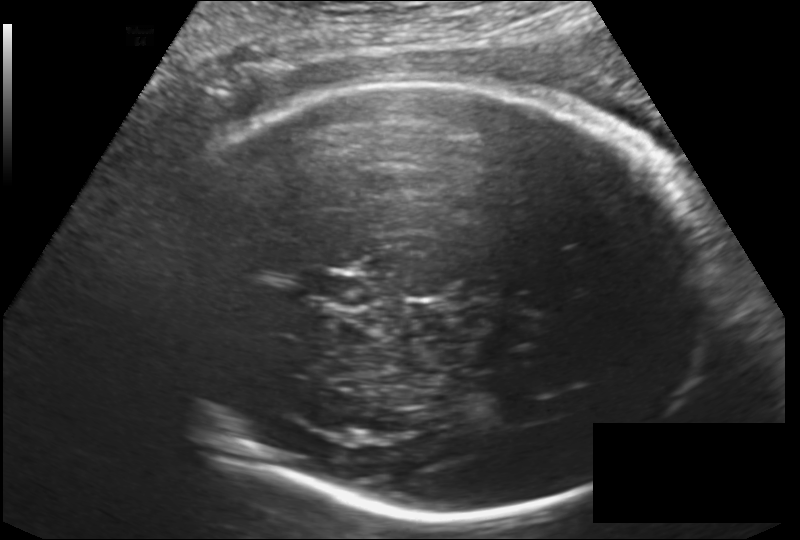
In this fetal head ultrasound, give the bounding box of the fetal head. Image width: 145.9 mm.

[156,80,702,519]